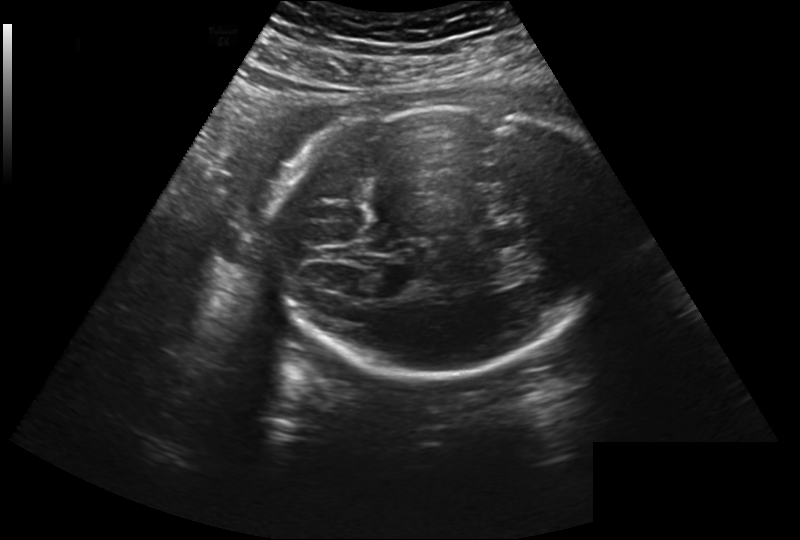
In this fetal head ultrasound, give the bounding box of the cavum septum pellucidum. Image width: 208.3 mm.

[477,223,522,251]